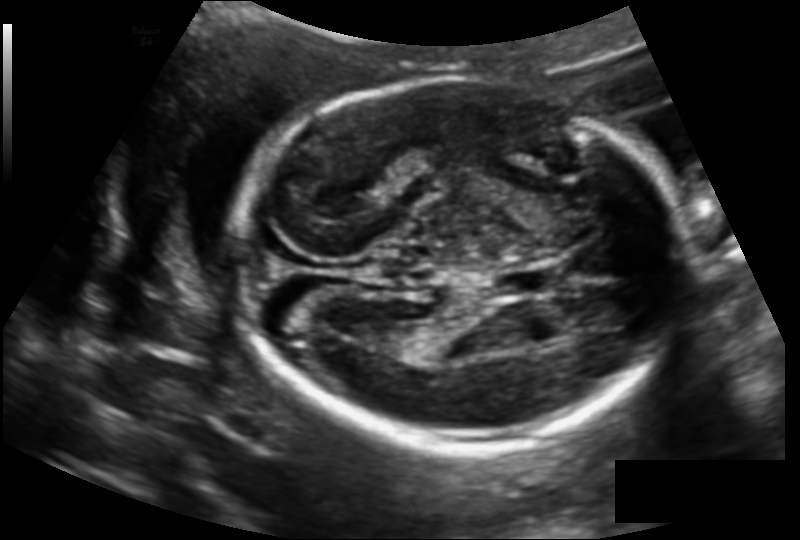
Fetal head ultrasound. Image width: 116.1 mm. Where is the fetal head?

Head bounding box: [236,78,682,448]